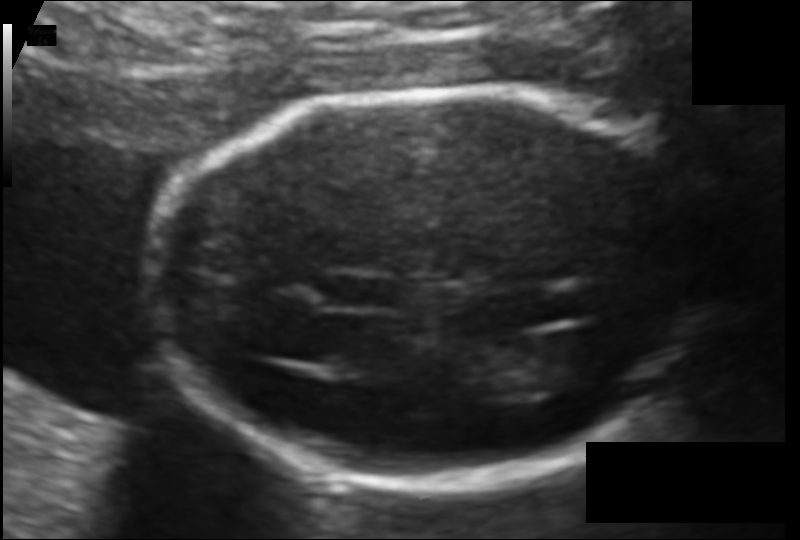
From this fetal ultrasound, estimate the head circumference (image width 82.4 mm).

Head circumference: 156.8 mm.